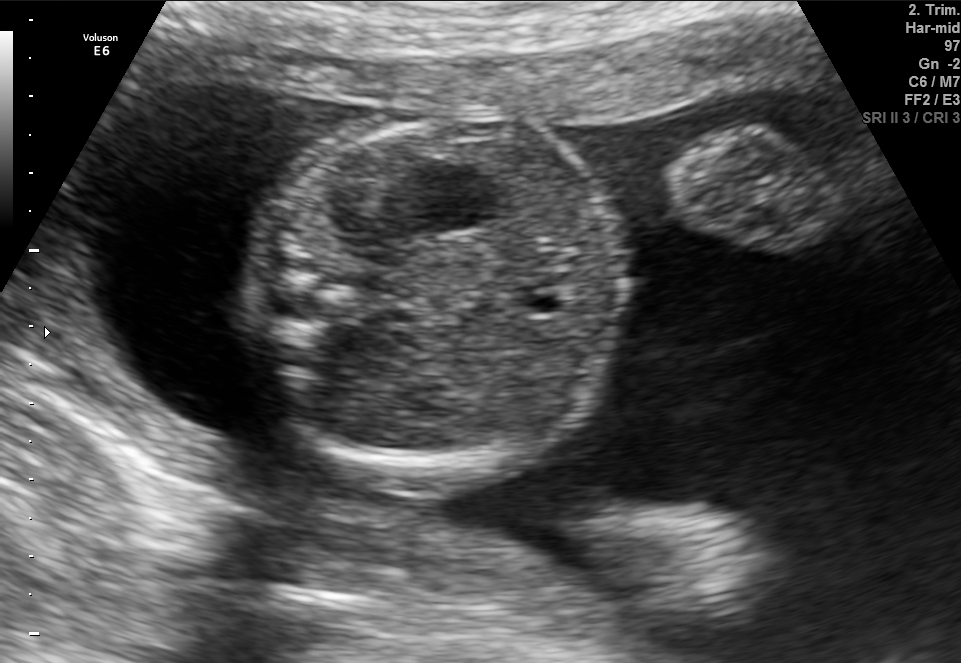
Identify the standard plane in this ultrasound image: fetal abdomen, fetal brain, fetal femur, fetal thorax, maternal cervix, or other. If it's fetal brain and one of the three standard brain planes (trans-thalamic, trans-cerebellum, trans-ventricular), name which.

Fetal abdomen